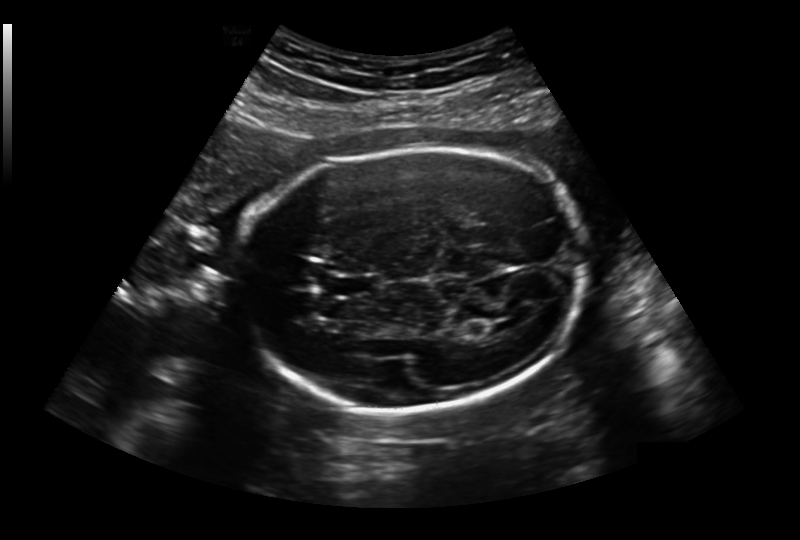
Fetal head ultrasound. Image width: 188.7 mm. Give [x1,y1,x2,y2] bounding boxes for each visible structure among: fetal head, CSP, LV.

Head: [239,150,586,410]
CSP: [333,273,376,296]
Lateral ventricle: [490,315,520,335]